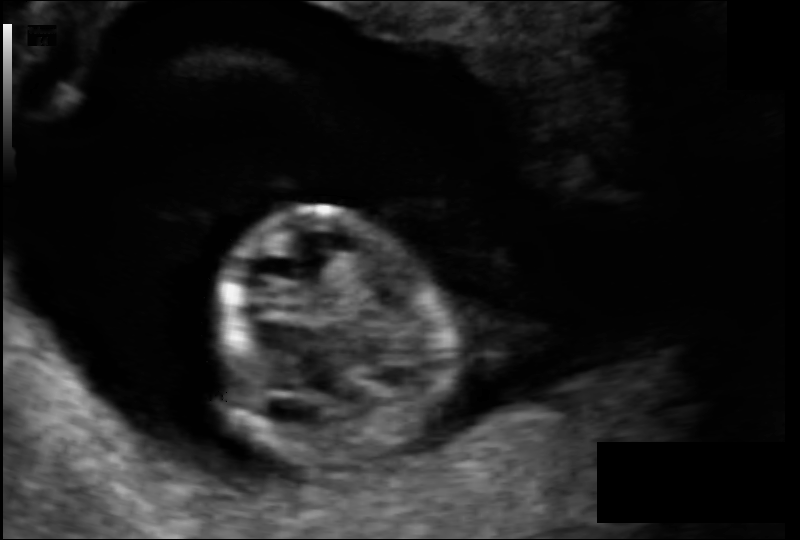
Measure the fetal head circumference shown in this ultrasound image. Image width: 78.9 mm.

Head circumference: 80.7 mm.